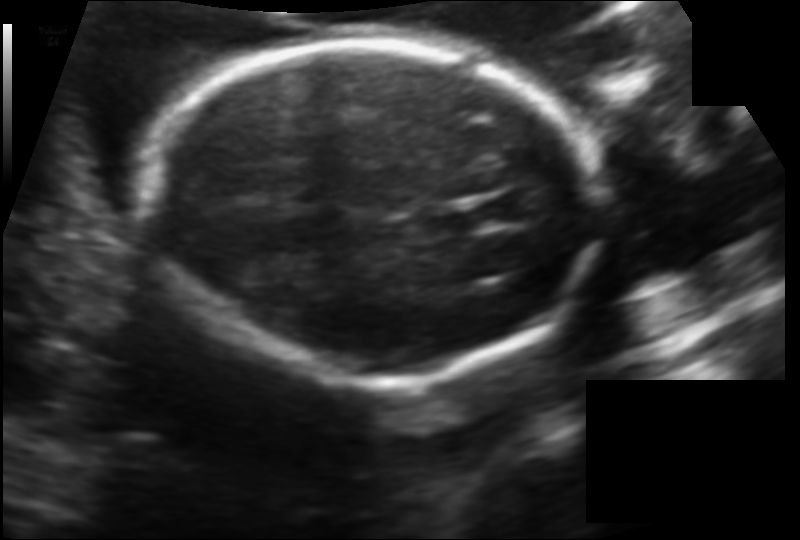
Fetal head ultrasound. Image width: 108.5 mm. Give [x1,y1,x2,y2] bounding boxes for each visible structure among: fetal head, CSP, LV.

Head: [148,41,589,383]